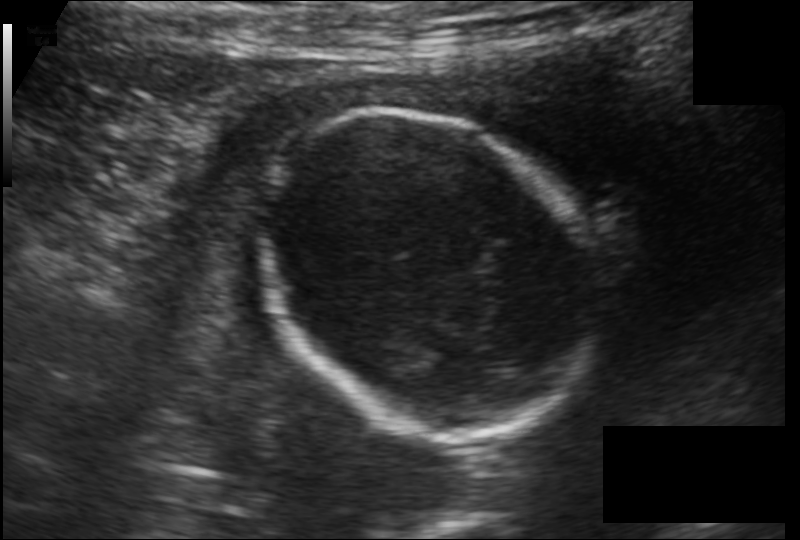
Estimate the fetal head circumference from this 2D ultrasound.

Head circumference: 155.6 mm (image width 116.2 mm).